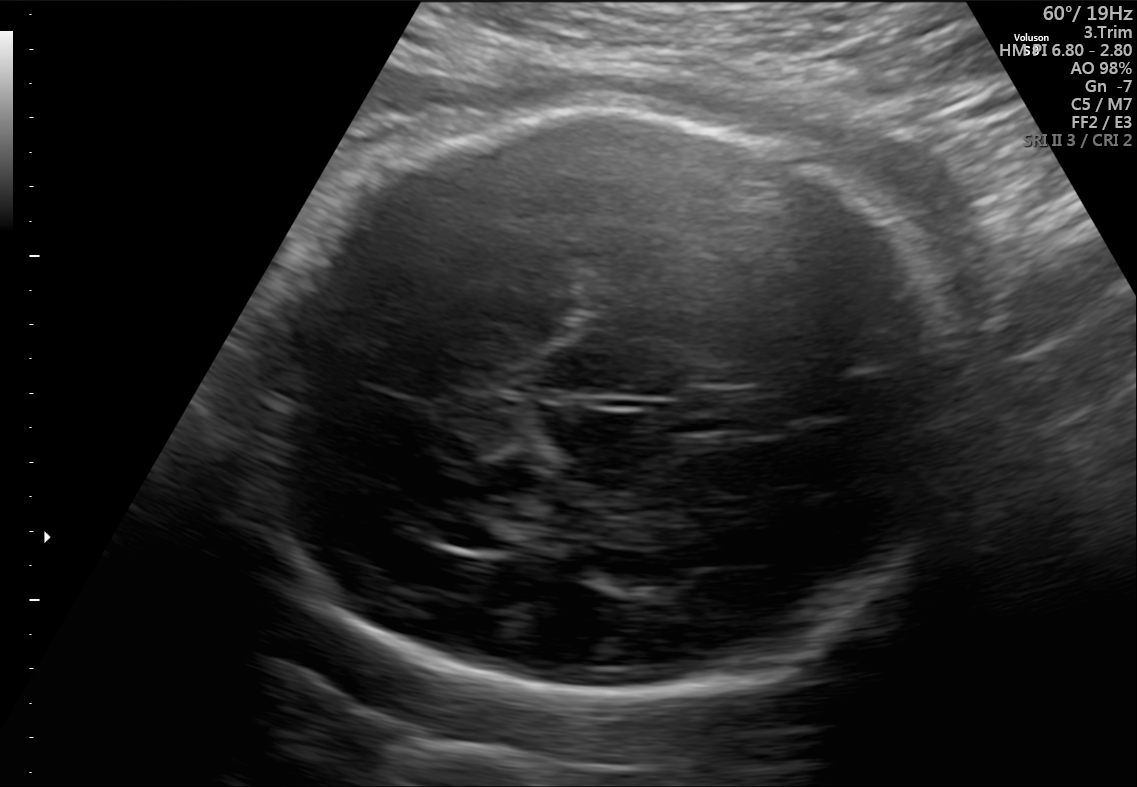
In this fetal brain, trans-thalamic plane, give the bounding box of the lateral ventricle.

[426,508,523,558]